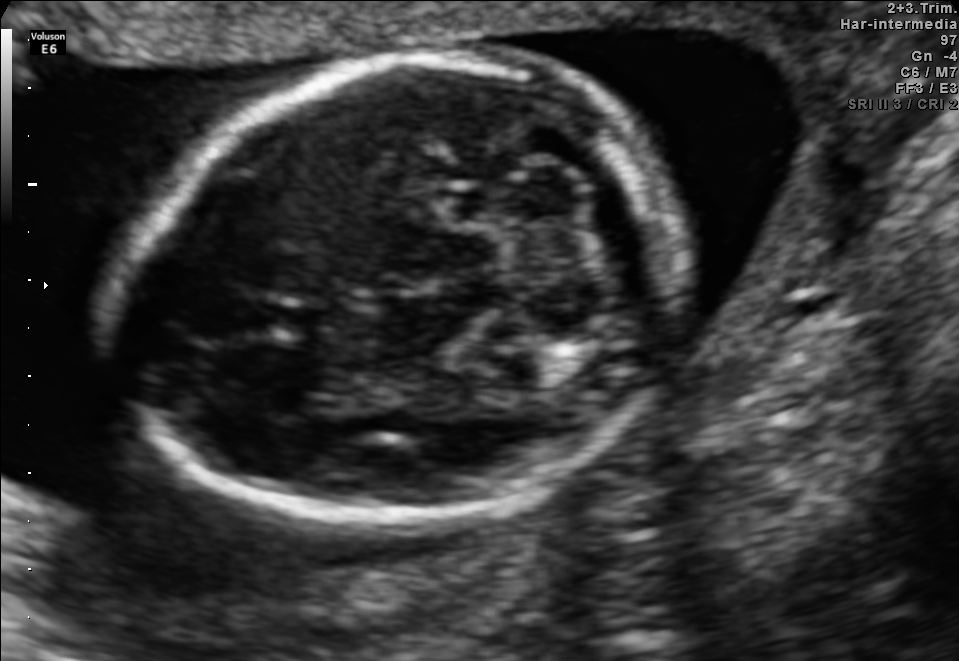
This is a 2D ultrasound frame. Does it show fetal abdomen, fetal brain, fetal femur, fetal thorax, maternal cervix, or other? If it's fetal brain and one of the three standard brain planes (trans-thalamic, trans-cerebellum, trans-ventricular), name which.

Fetal brain (trans-cerebellum plane)